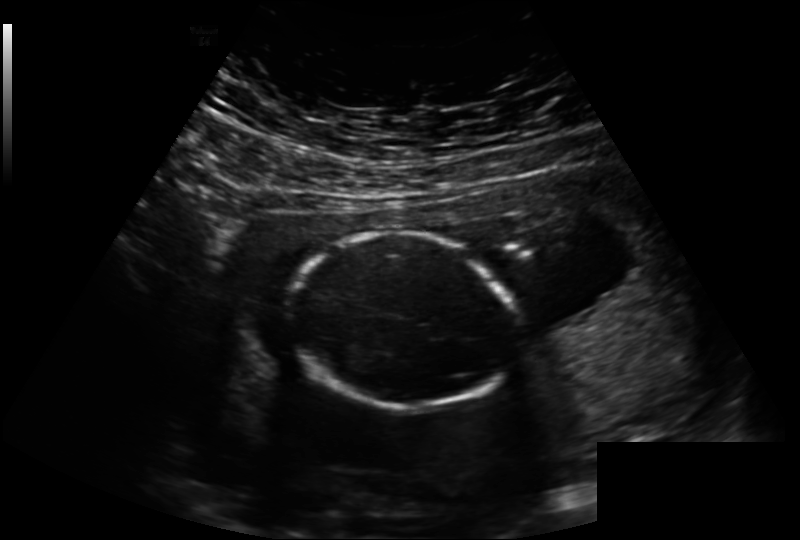
Fetal head ultrasound. Image width: 177.0 mm. Give [x1,y1,x2,y2] bounding boxes for each visible structure among: fetal head, CSP, LV.

Head: [290,232,518,409]